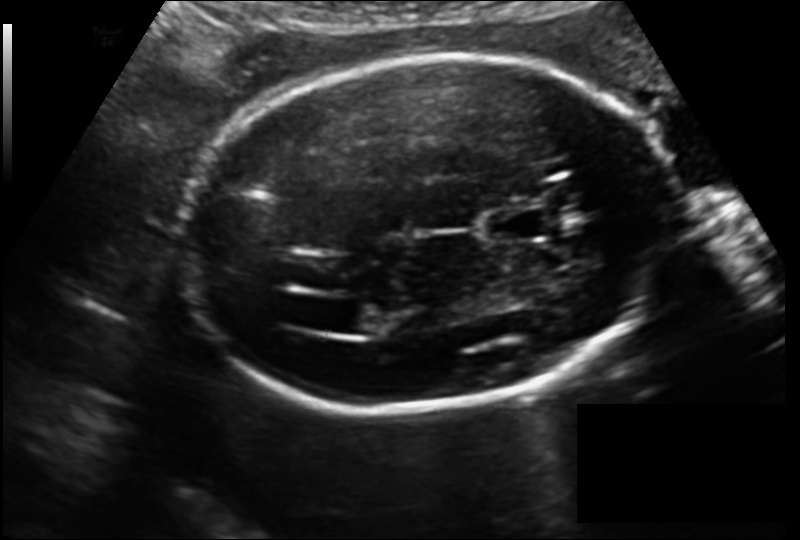
Measure the fetal head circumference shown in this ultrasound image. Image width: 120.3 mm.

Head circumference: 209.2 mm.